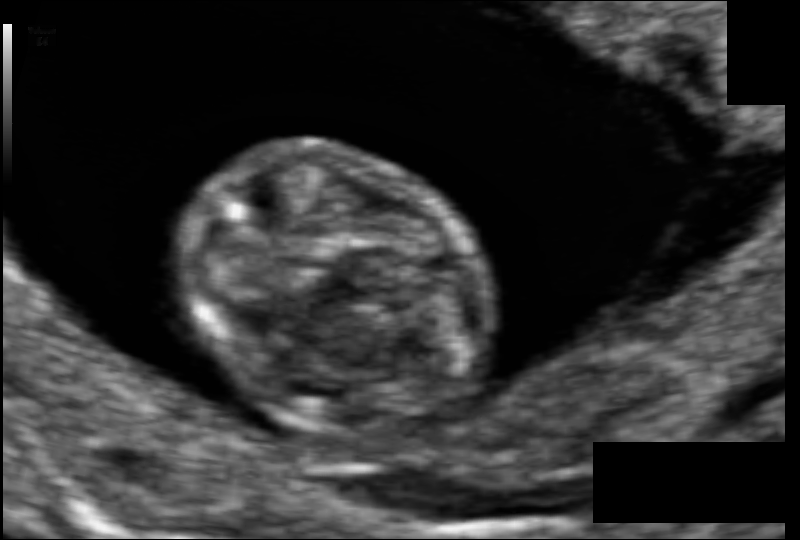
Fetal head ultrasound. Image width: 49.0 mm. Give [x1,y1,x2,y2] bounding boxes for each visible structure among: fetal head, CSP, LV.

Head: [180,139,490,439]